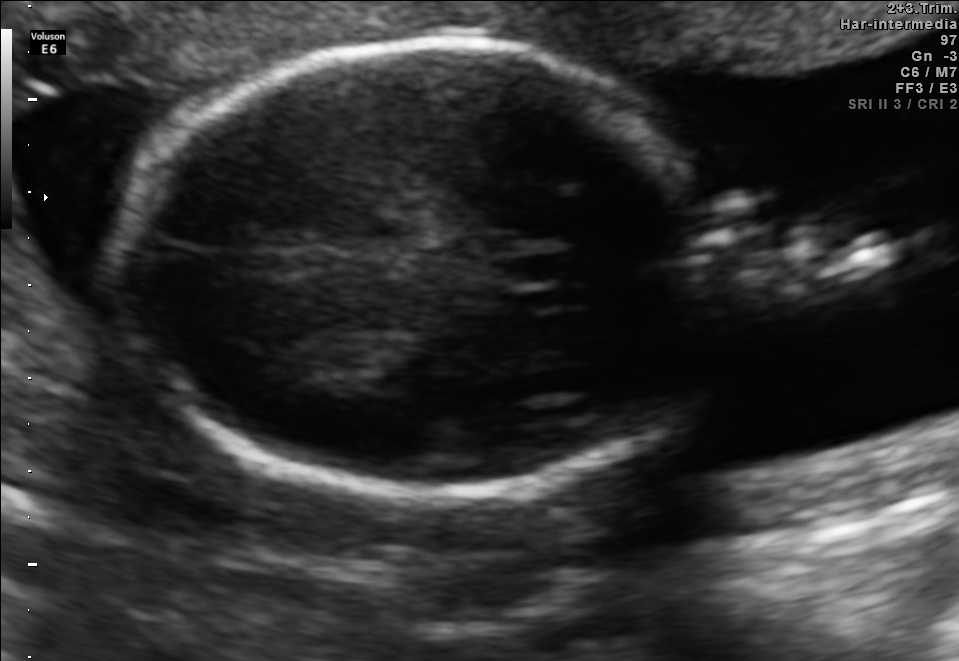
Fetal brain, trans-thalamic plane. Give [x1,y1,x2,y2] bounding boxes for each visible structure among: fetal head, CSP, LV.

Head: [112,44,735,489]